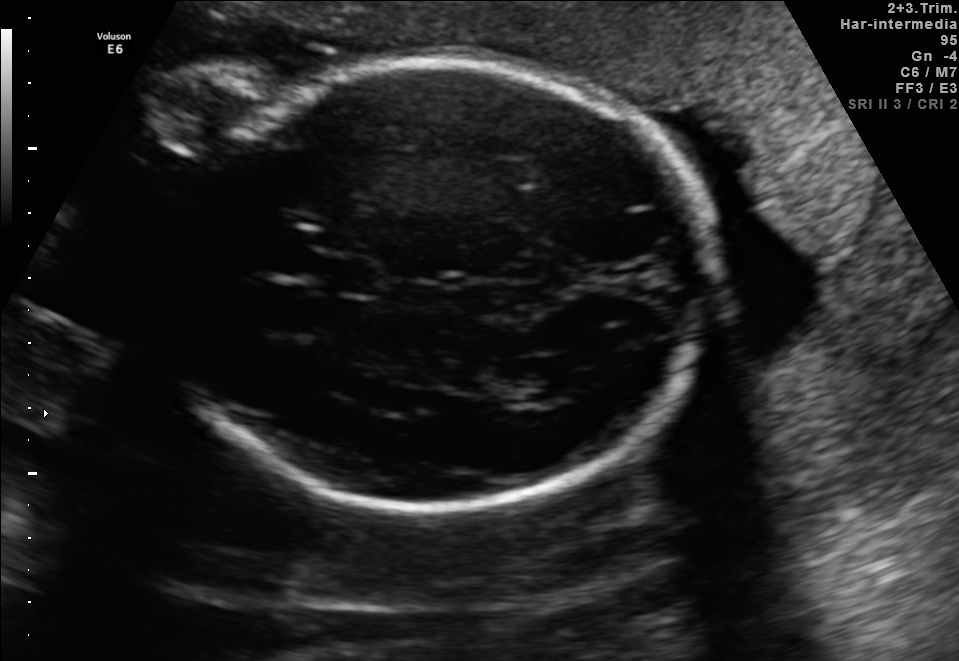
Fetal brain, trans-ventricular plane. Give [x1,y1,x2,y2] bounding boxes for each visible structure among: fetal head, CSP, LV.

Head: [161,55,724,516]
CSP: [322,261,380,295]